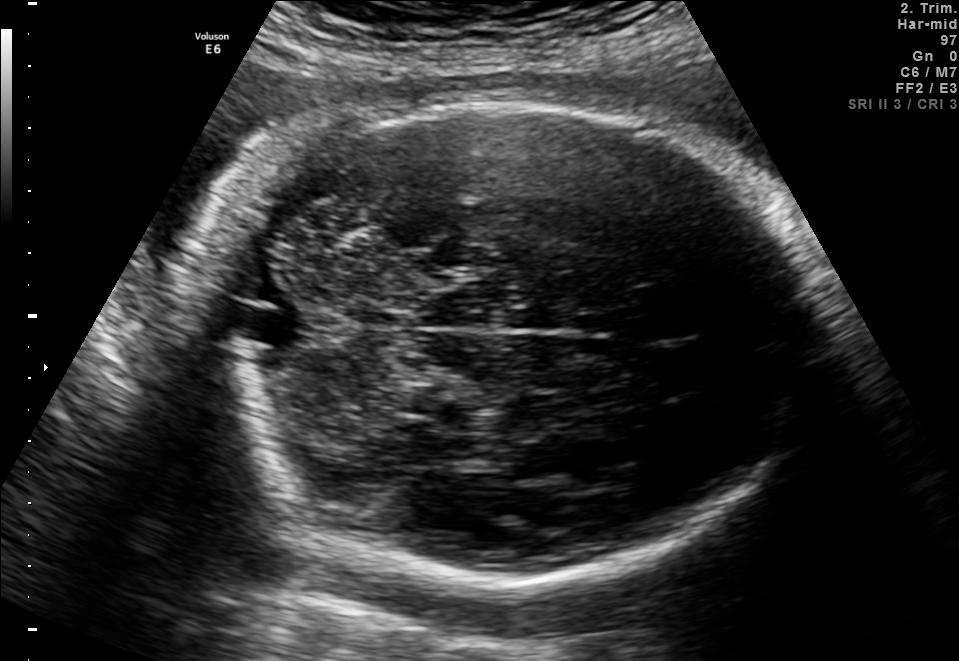
Fetal brain, trans-cerebellum plane. Where is the fetal head?

Head bounding box: [179,99,816,576]